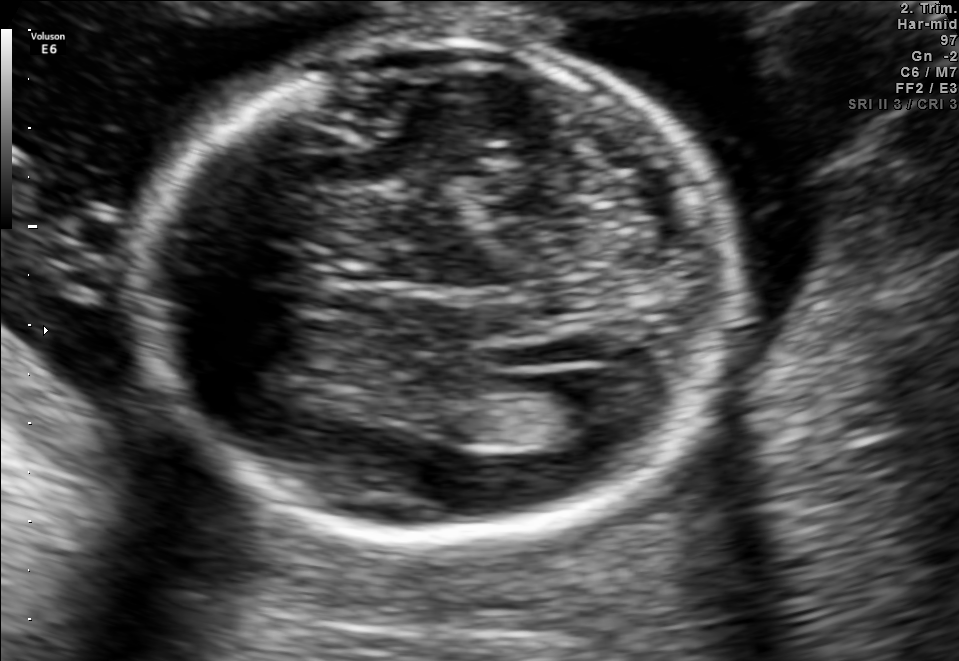
Fetal brain, trans-ventricular plane. Locate the fetal head.

Head: [124,27,753,548]